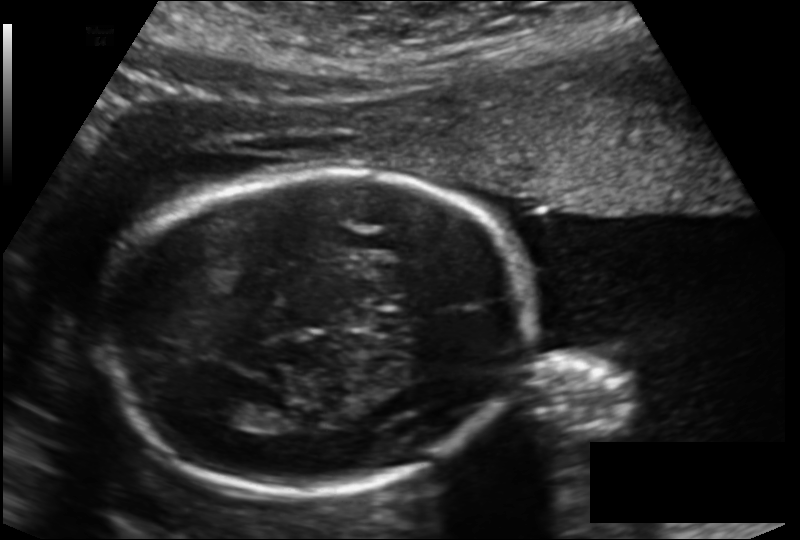
Estimate the fetal head circumference from this 2D ultrasound. Image width: 123.8 mm.

Head circumference: 183.0 mm.